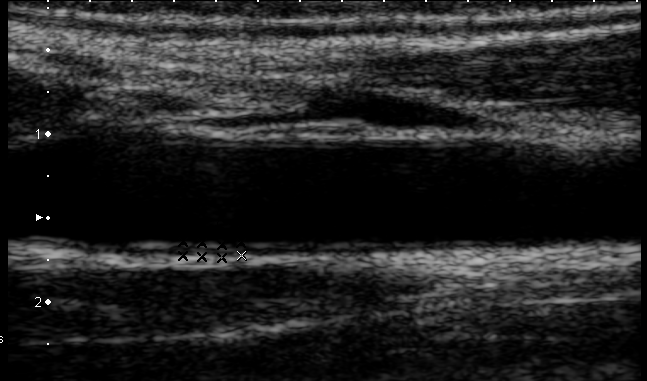
Identify the standard plane in this ultrasound image: fetal abdomen, fetal brain, fetal femur, fetal thorax, maternal cervix, or other. If it's fetal brain and one of the three standard brain planes (trans-thalamic, trans-cerebellum, trans-ventricular), name which.

Other